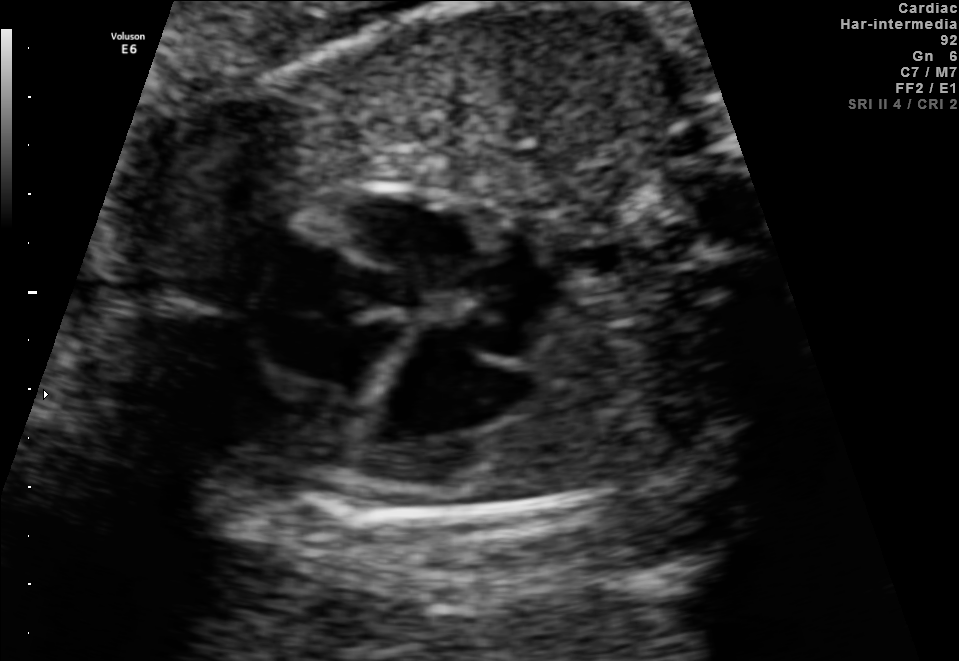
Classify this ultrasound image as one of these — fetal abdomen, fetal brain, fetal femur, fetal thorax, maternal cervix, or other. If it's fetal brain and one of the three standard brain planes (trans-thalamic, trans-cerebellum, trans-ventricular), name which.

Fetal thorax